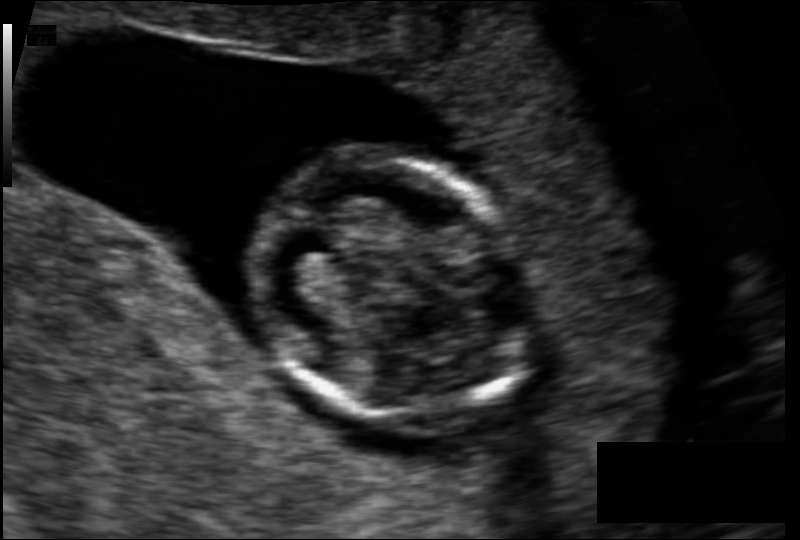
What is the fetal head circumference? Image width is 75.6 mm.

84.6 mm